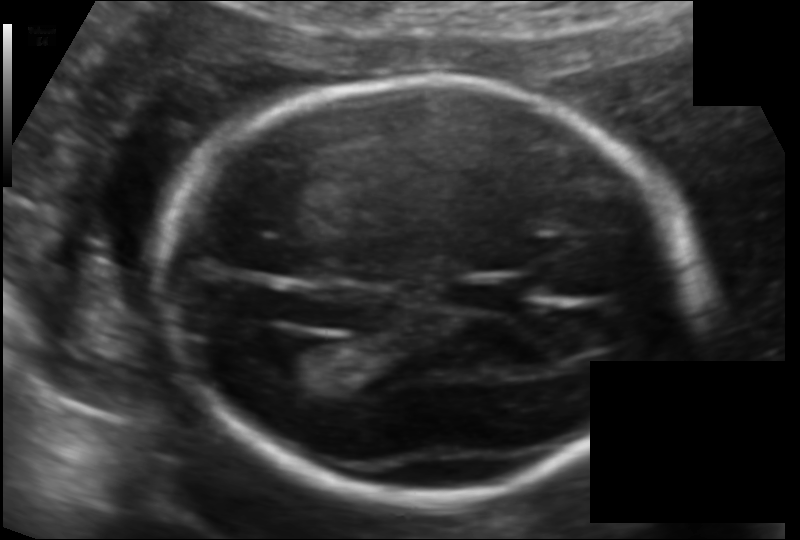
Fetal head ultrasound. Image width: 94.6 mm. Give [x1,y1,x2,y2] bounding boxes for each visible structure among: fetal head, CSP, LV.

Head: [162,78,697,498]
CSP: [457,280,523,307]
Lateral ventricle: [266,333,333,383]